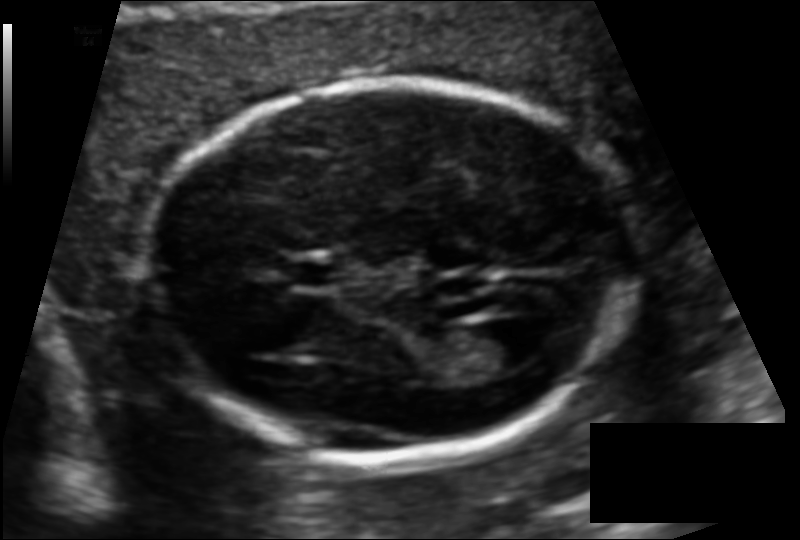
Fetal head ultrasound. Image width: 88.0 mm. Locate the cavum septum pellucidum.

CSP: [288,262,339,285]